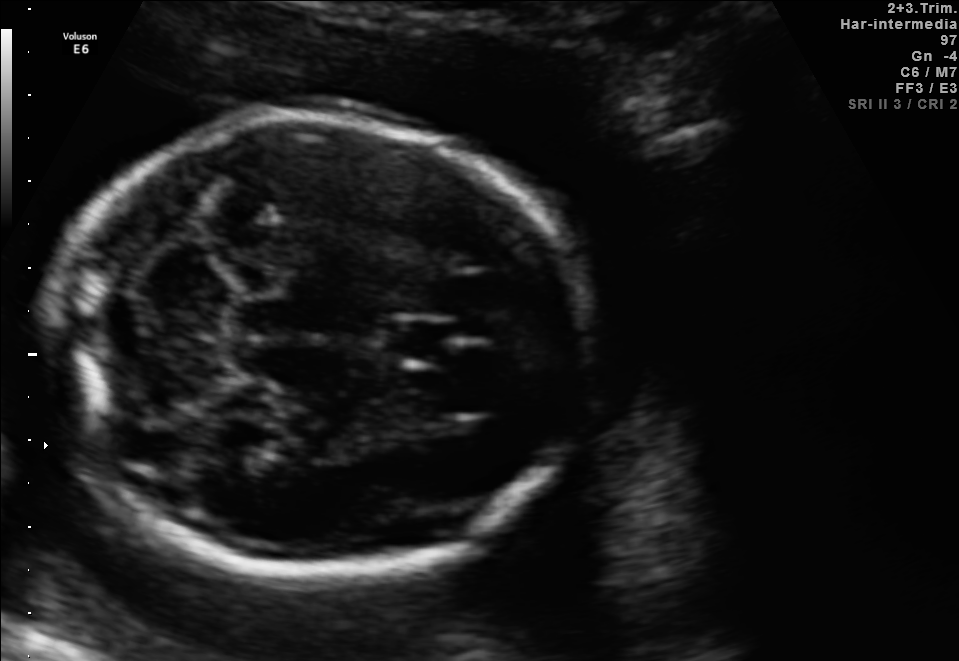
Fetal brain, trans-cerebellum plane. Give [x1,y1,x2,y2] bounding boxes for each visible structure among: fetal head, CSP, LV.

Head: [56,115,589,584]
CSP: [382,316,451,366]